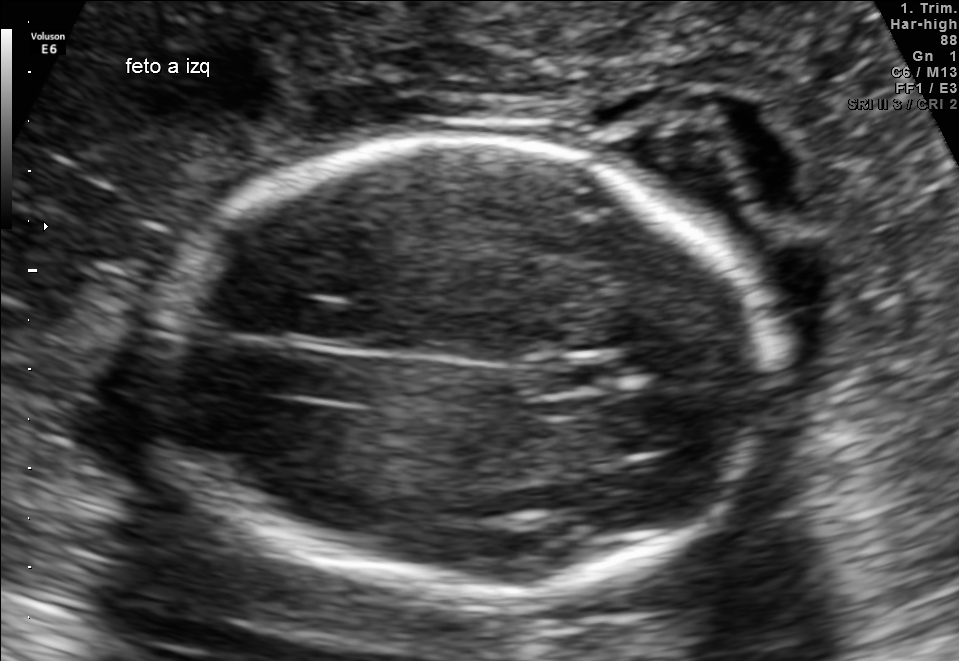
Fetal brain, trans-thalamic plane. Locate the fetal head.

Head: [151,140,776,593]